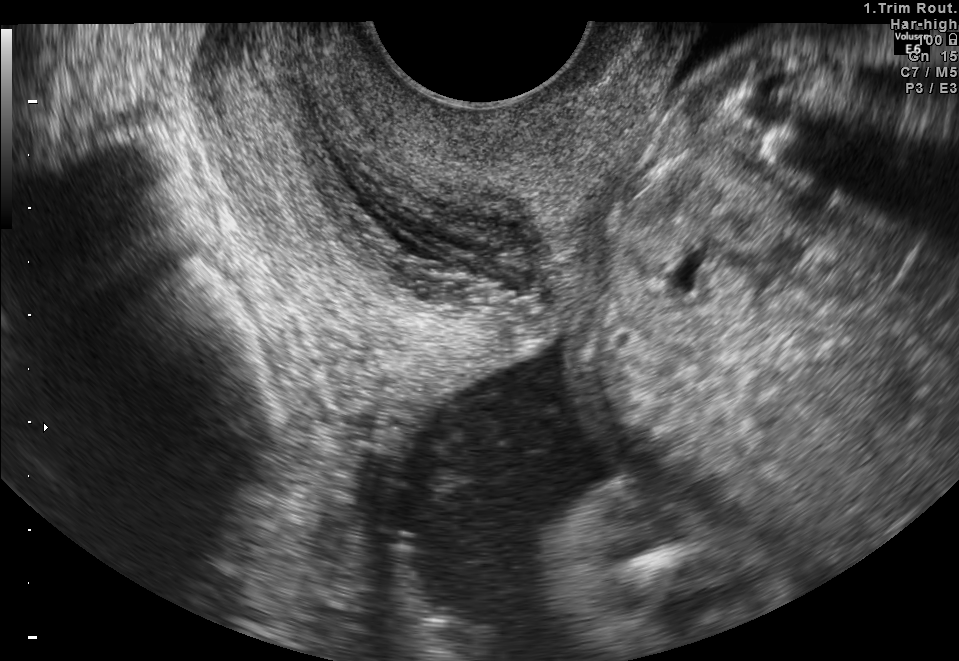
Which standard ultrasound plane is shown: fetal abdomen, fetal brain, fetal femur, fetal thorax, maternal cervix, or other? If it's fetal brain and one of the three standard brain planes (trans-thalamic, trans-cerebellum, trans-ventricular), name which.

Maternal cervix